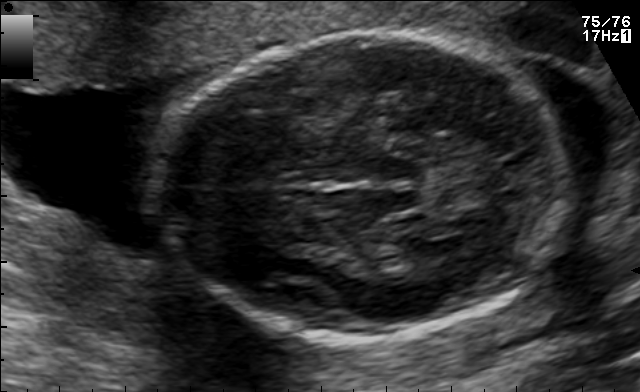
Fetal brain, trans-thalamic plane. Locate the fetal head.

Head: [155,31,567,339]